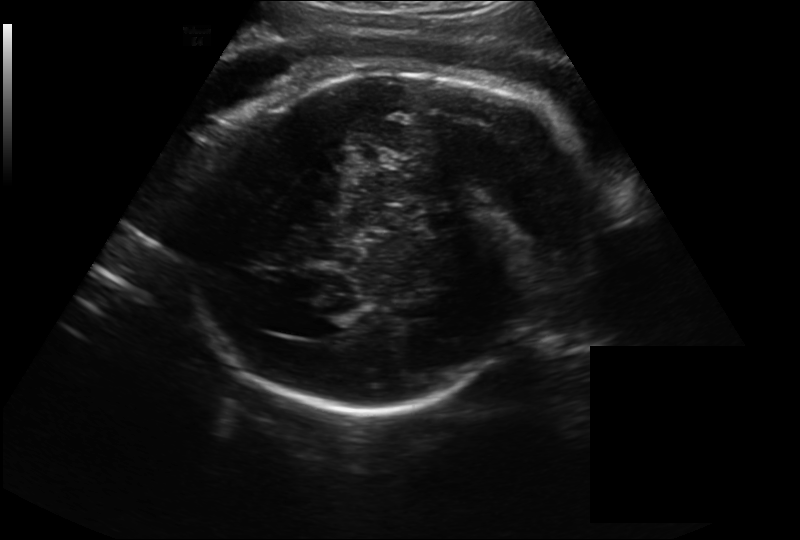
Fetal head ultrasound. Image width: 209.3 mm. Give [x1,y1,x2,y2] bounding boxes for each visible structure among: fetal head, CSP, LV.

Head: [194,65,585,408]
Lateral ventricle: [300,314,346,339]